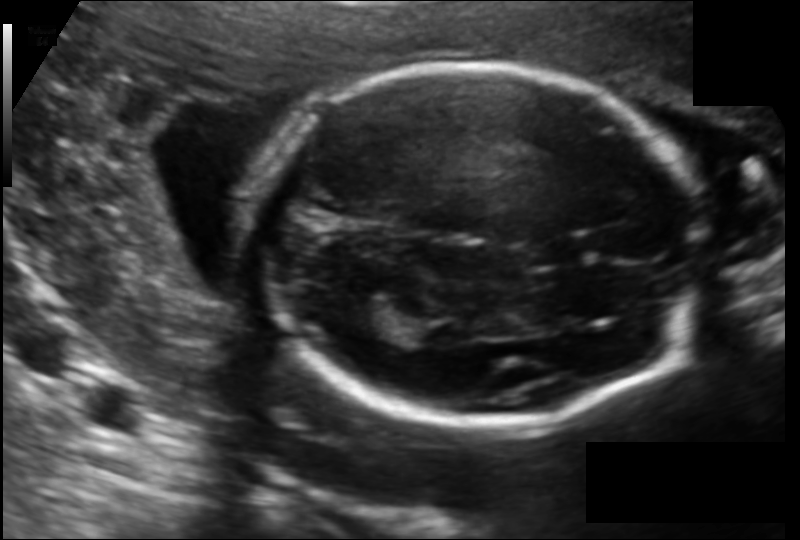
Fetal head ultrasound. Image width: 103.2 mm. Locate the fetal head and, if visible, the cavum septum pellucidum (CSP) and lateral ventricle (LV). Give bounding boxes as [x1,y1,x2,y2].

Head: [248,63,702,422]
CSP: [526,235,586,271]